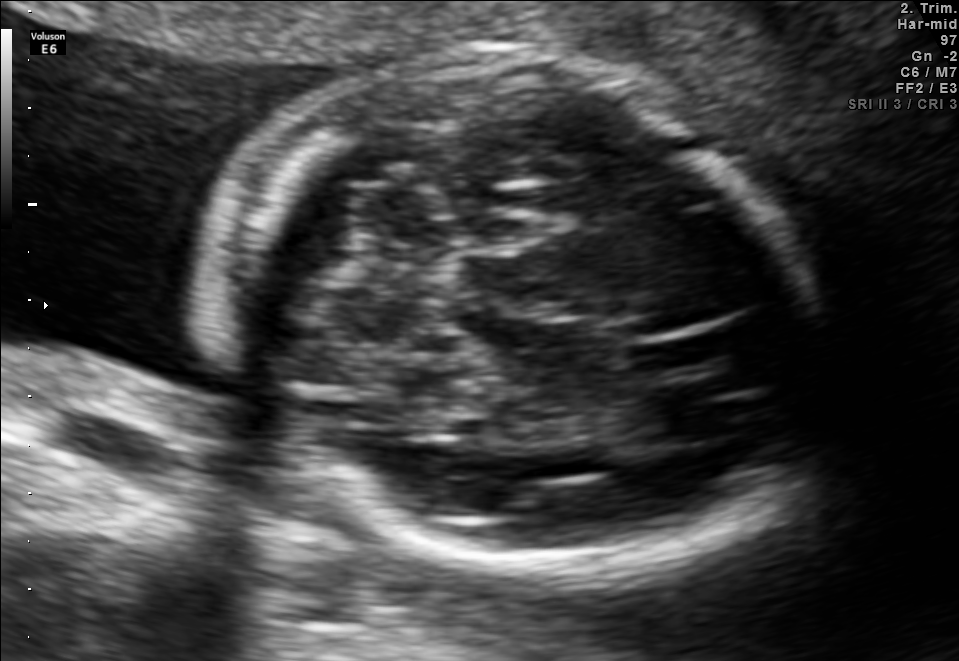
Classify this ultrasound image as one of these — fetal abdomen, fetal brain, fetal femur, fetal thorax, maternal cervix, or other. If it's fetal brain and one of the three standard brain planes (trans-thalamic, trans-cerebellum, trans-ventricular), name which.

Fetal brain (trans-cerebellum plane)